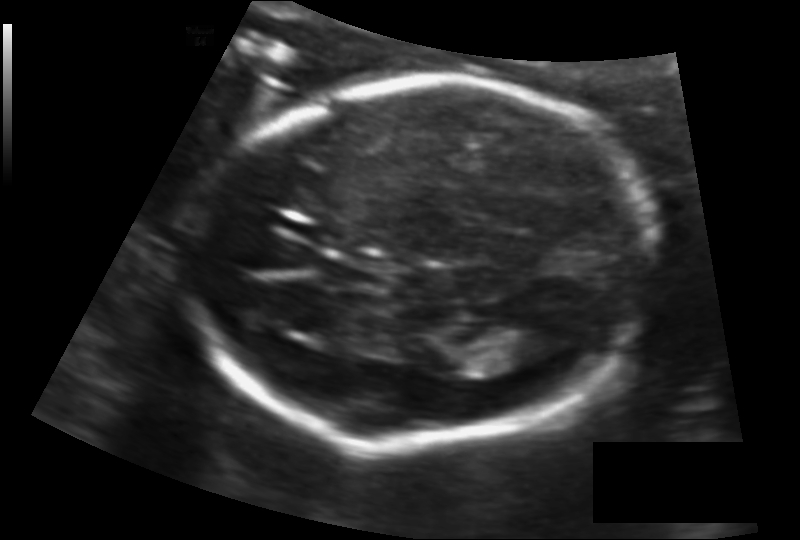
What is the fetal head circumference? Image width is 100.0 mm.

168.5 mm